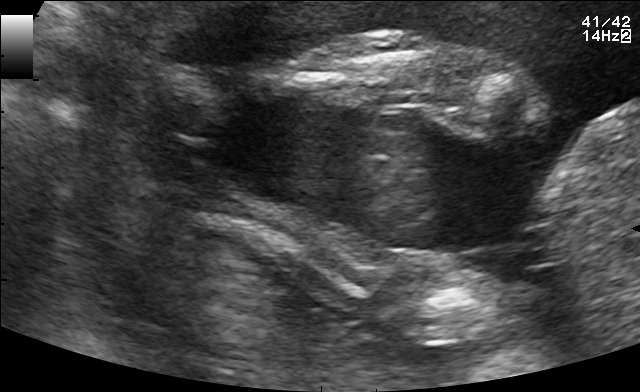
Which standard ultrasound plane is shown: fetal abdomen, fetal brain, fetal femur, fetal thorax, maternal cervix, or other? If it's fetal brain and one of the three standard brain planes (trans-thalamic, trans-cerebellum, trans-ventricular), name which.

Other